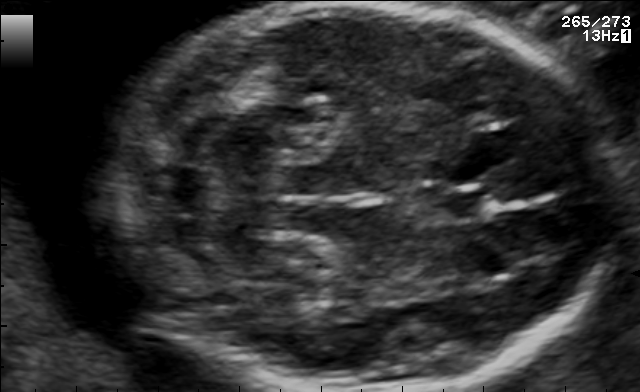
Fetal brain, trans-cerebellum plane. Locate the fetal head and, if visible, the cavum septum pellucidum (CSP) and lateral ventricle (LV). Give bounding boxes as [x1,y1,x2,y2].

Head: [105,3,618,390]
CSP: [429,183,491,224]